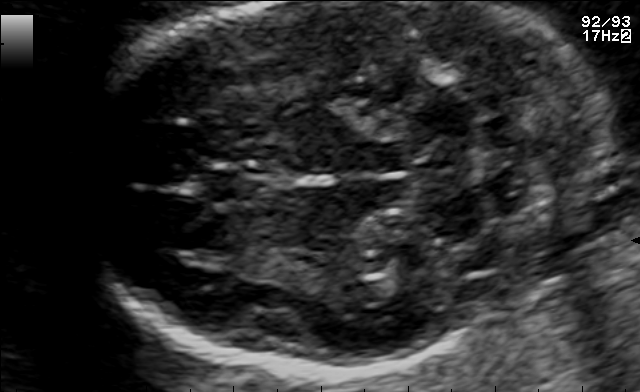
In this fetal brain, trans-cerebellum plane, give bounding boxes for the head outline, cavum septum pellucidum (CSP), and lateral ventricle (LV), where visible.

Head: [89,2,613,372]
CSP: [197,165,274,205]